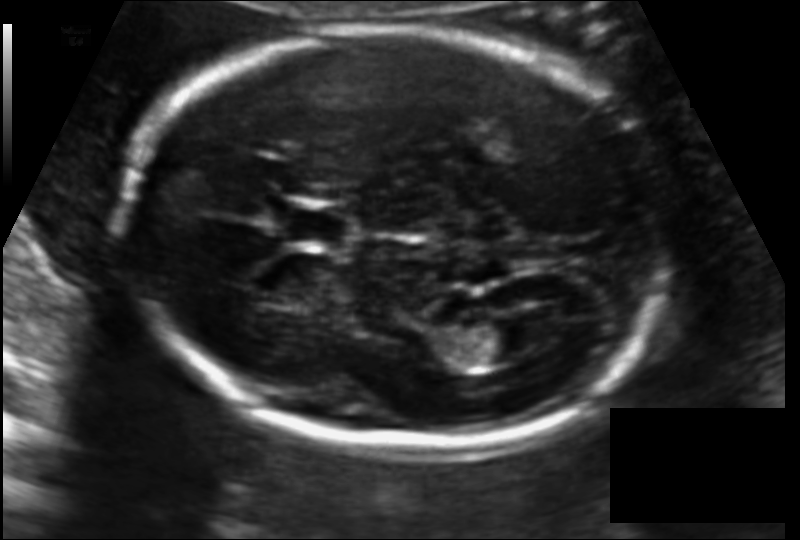
Estimate the fetal head circumference from this 2D ultrasound.

Head circumference: 186.3 mm (image width 95.2 mm).